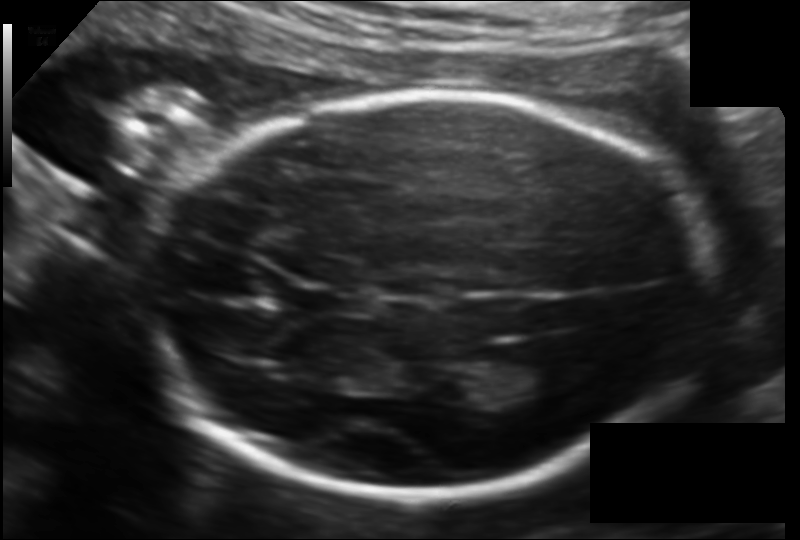
Estimate the fetal head circumference from this 2D ultrasound. Image width: 103.8 mm.

Head circumference: 200.5 mm.